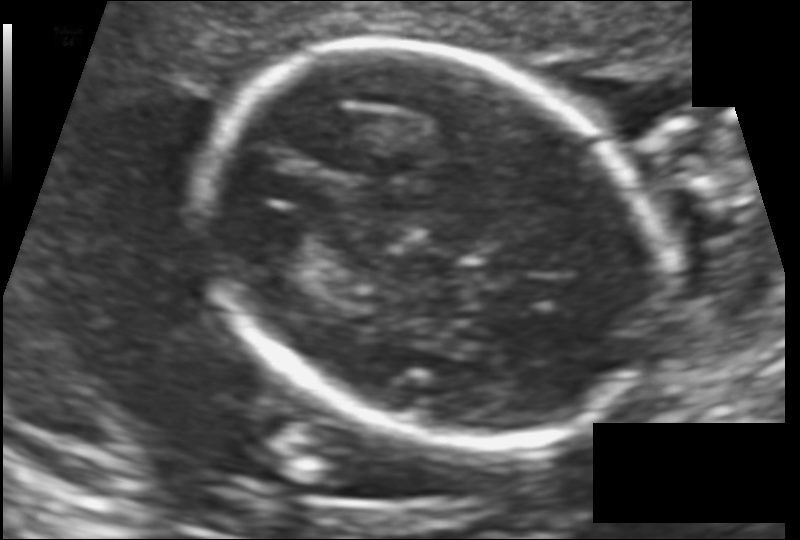
Measure the fetal head circumference shown in this ultrasound image. Image width: 101.0 mm.

Head circumference: 172.9 mm.